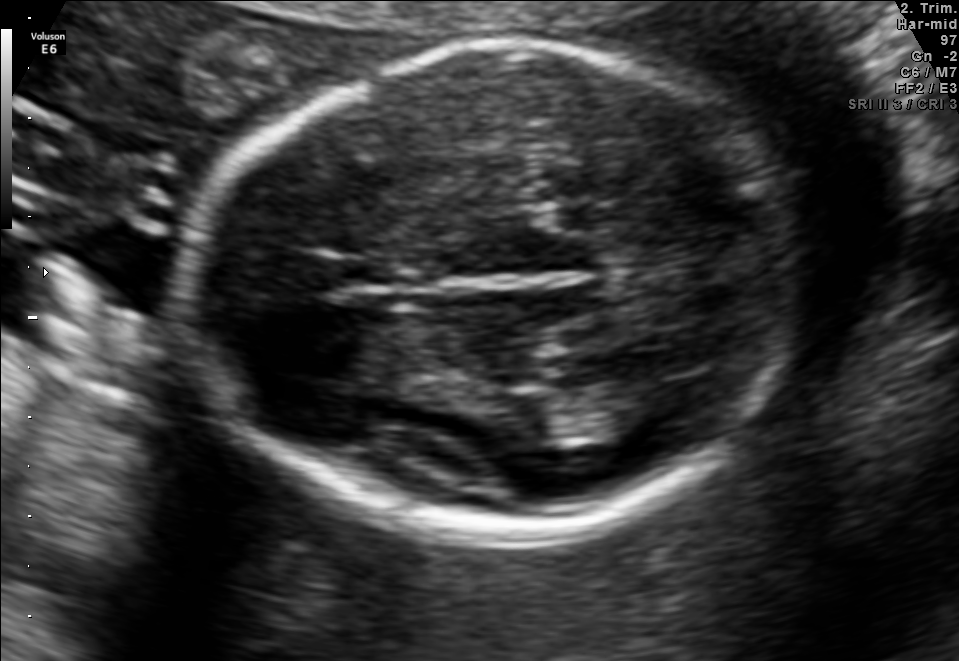
Fetal brain, trans-thalamic plane. Locate the fetal head and, if visible, the cavum septum pellucidum (CSP) and lateral ventricle (LV). Give bounding boxes as [x1,y1,x2,y2].

Head: [177,45,794,534]
Lateral ventricle: [598,372,708,441]